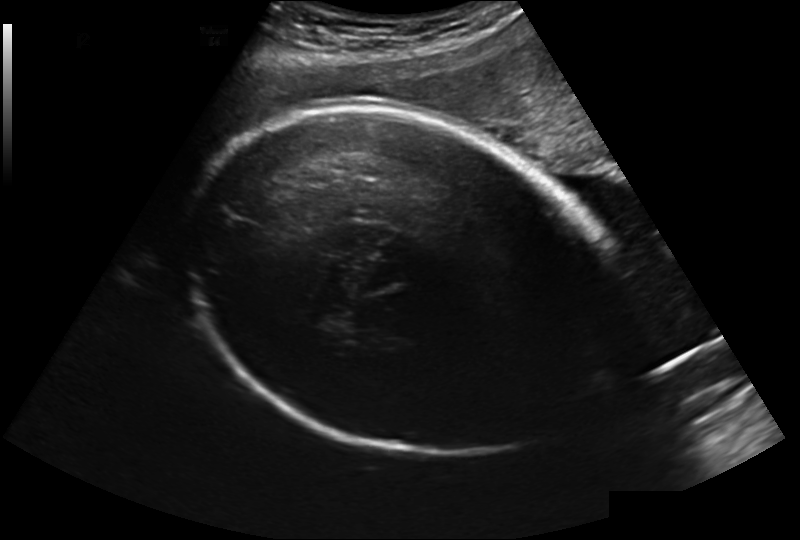
From this fetal ultrasound, estimate the head circumference (image width 192.6 mm).

Head circumference: 303.3 mm.